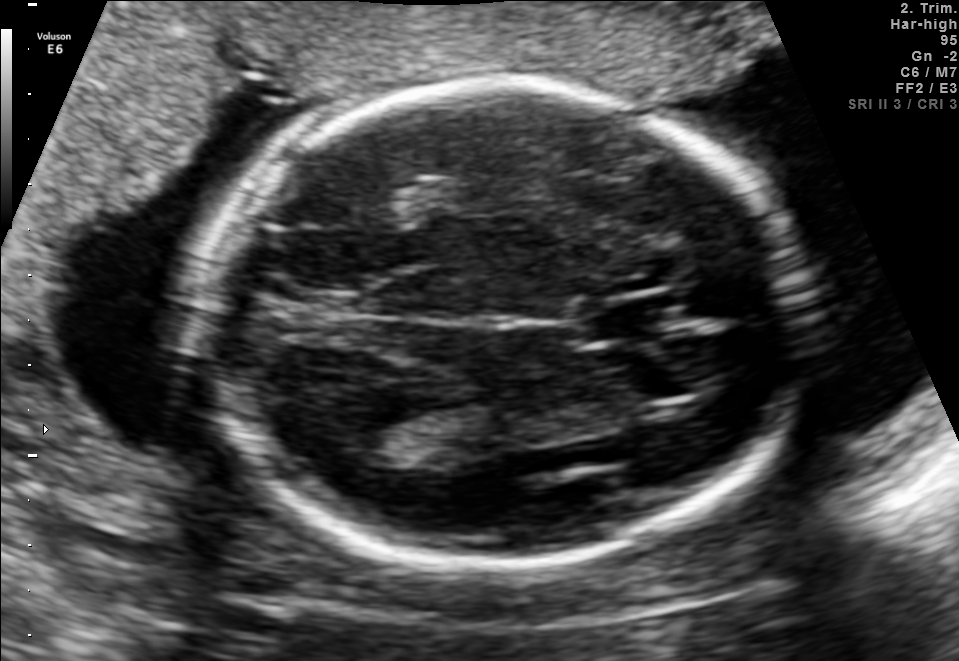
Fetal brain, trans-thalamic plane. Locate the fetal head and, if visible, the cavum septum pellucidum (CSP) and lateral ventricle (LV). Give bounding boxes as [x1,y1,x2,y2].

Head: [200,83,789,560]
CSP: [583,291,675,344]
Lateral ventricle: [319,410,442,473]